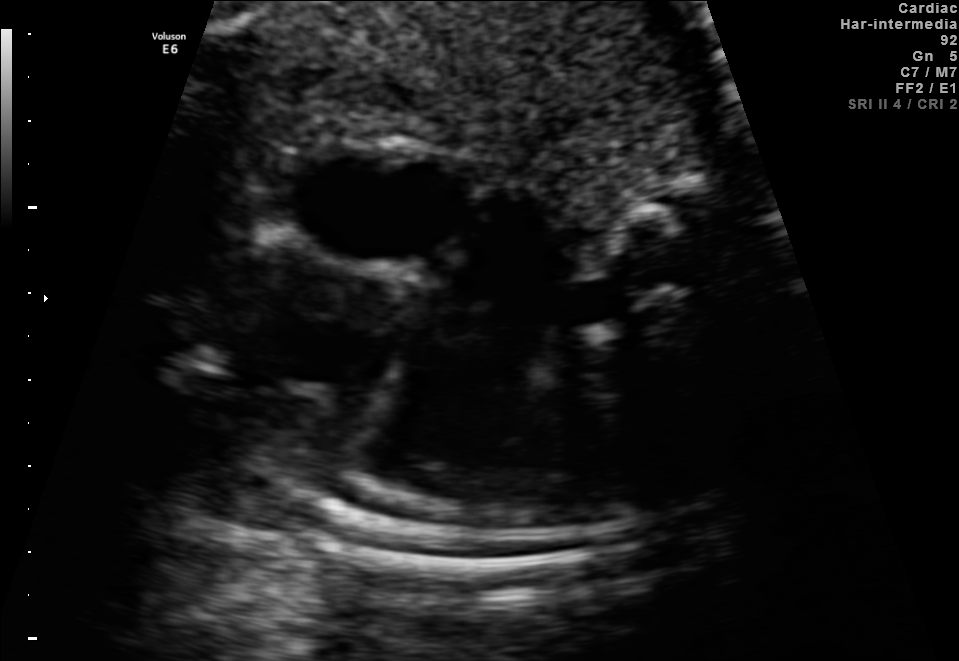
Classify this ultrasound image as one of these — fetal abdomen, fetal brain, fetal femur, fetal thorax, maternal cervix, or other. If it's fetal brain and one of the three standard brain planes (trans-thalamic, trans-cerebellum, trans-ventricular), name which.

Fetal thorax